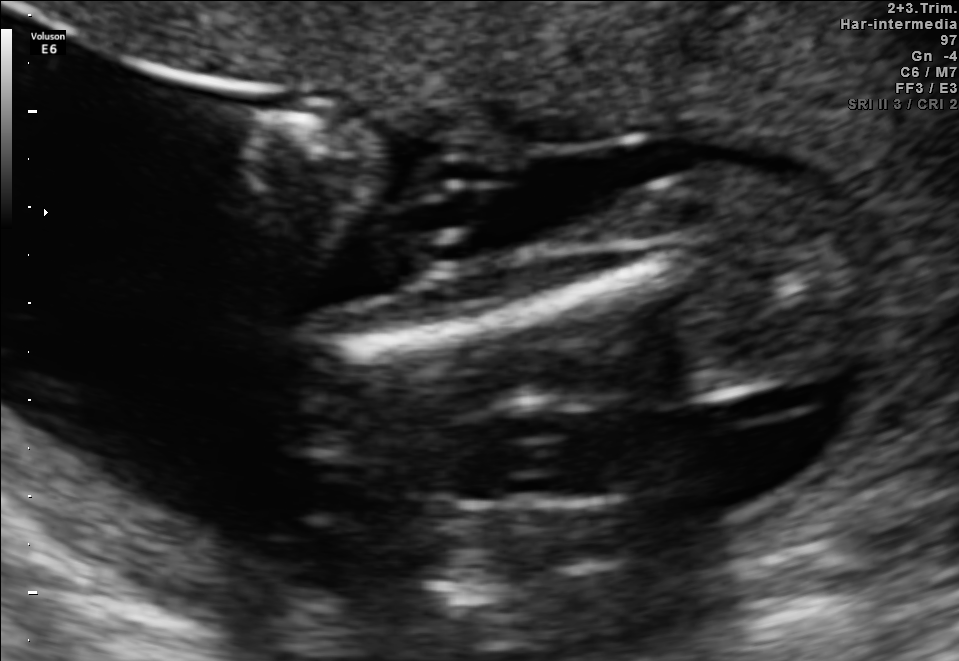
This is a 2D ultrasound frame. Does it show fetal abdomen, fetal brain, fetal femur, fetal thorax, maternal cervix, or other? If it's fetal brain and one of the three standard brain planes (trans-thalamic, trans-cerebellum, trans-ventricular), name which.

Fetal femur